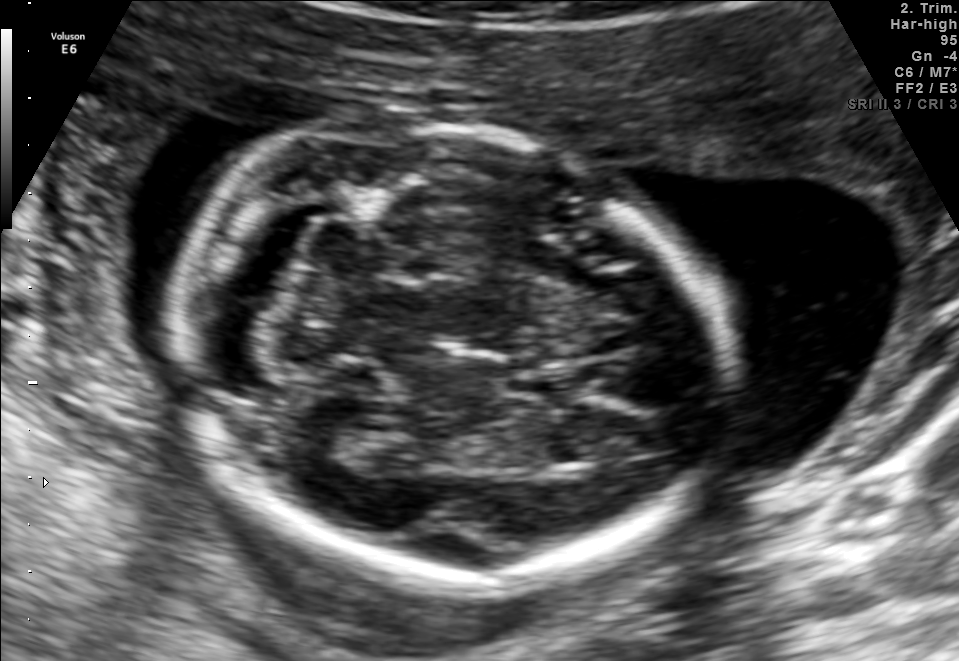
Fetal brain, trans-cerebellum plane. Locate the fetal head and, if visible, the cavum septum pellucidum (CSP) and lateral ventricle (LV). Give bounding boxes as [x1,y1,x2,y2].

Head: [173,121,732,584]